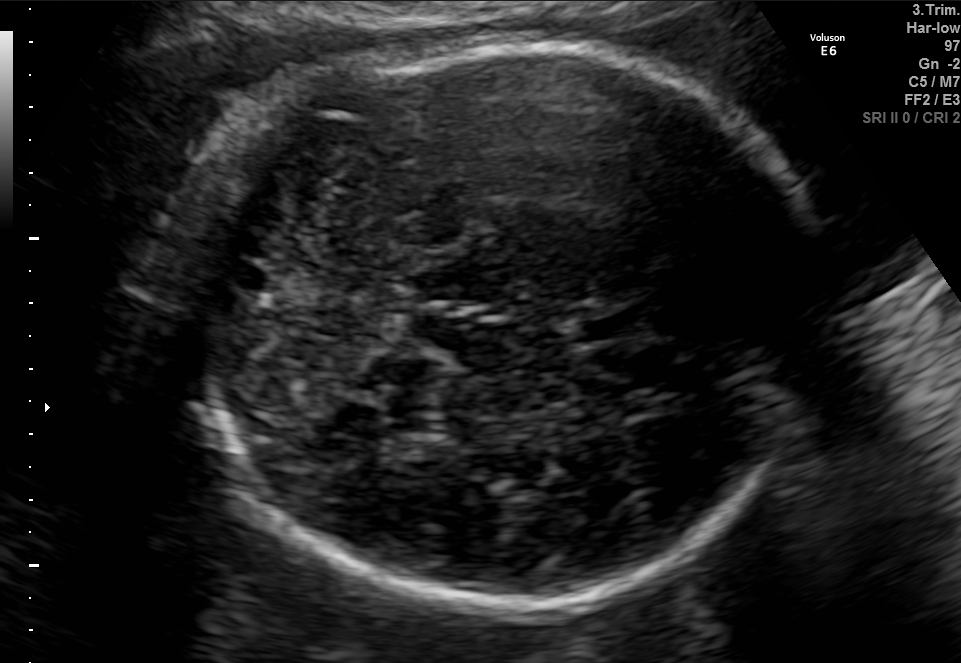
Fetal brain, trans-cerebellum plane. Locate the fetal head.

Head: [220,48,805,615]